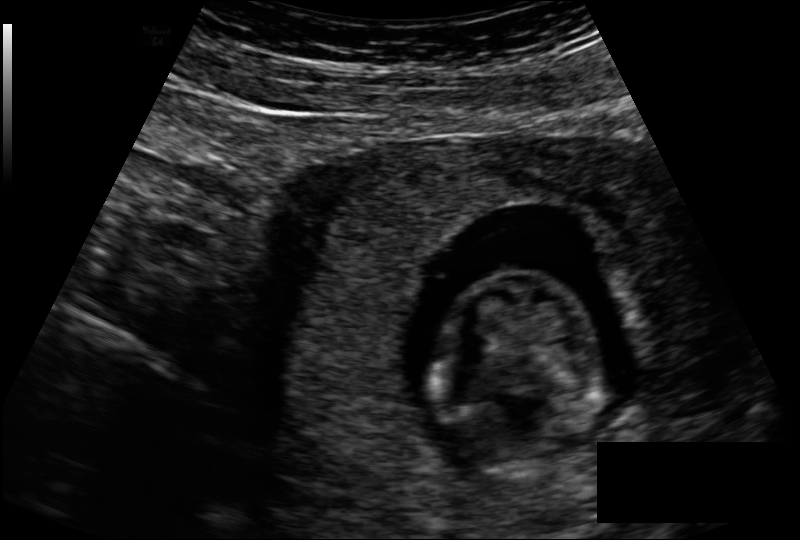
In this fetal head ultrasound, give the bounding box of the fetal head. Image width: 104.8 mm.

[436,272,599,474]